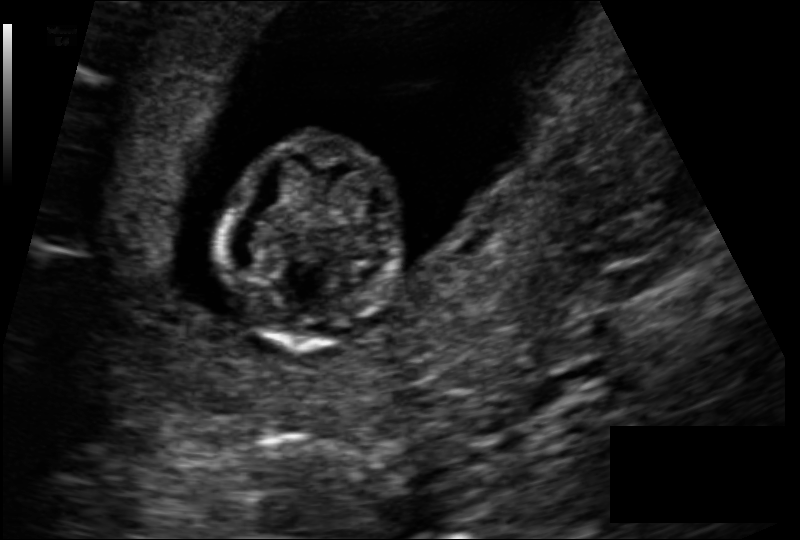
Fetal head ultrasound. Image width: 90.6 mm. Give [x1,y1,x2,y2] bounding boxes for each visible structure among: fetal head, CSP, LV.

Head: [219,137,405,350]